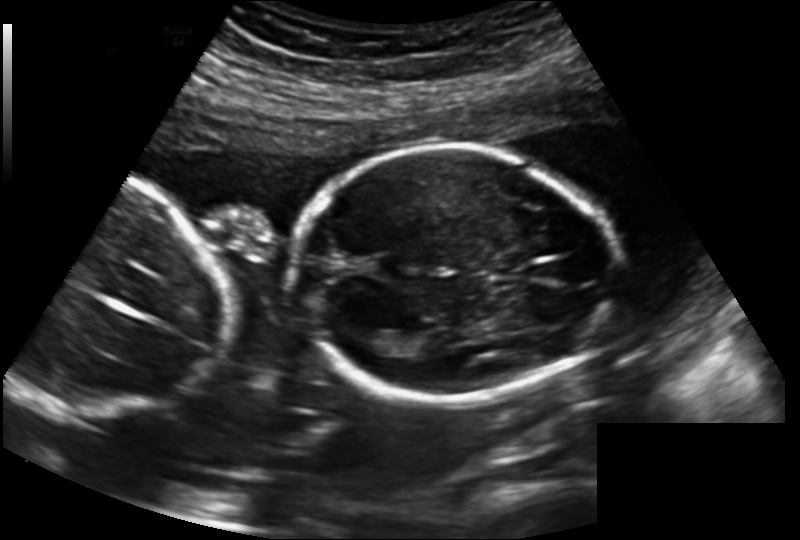
In this fetal head ultrasound, give the bounding box of the fetal head. Image width: 146.1 mm.

[288,146,617,400]